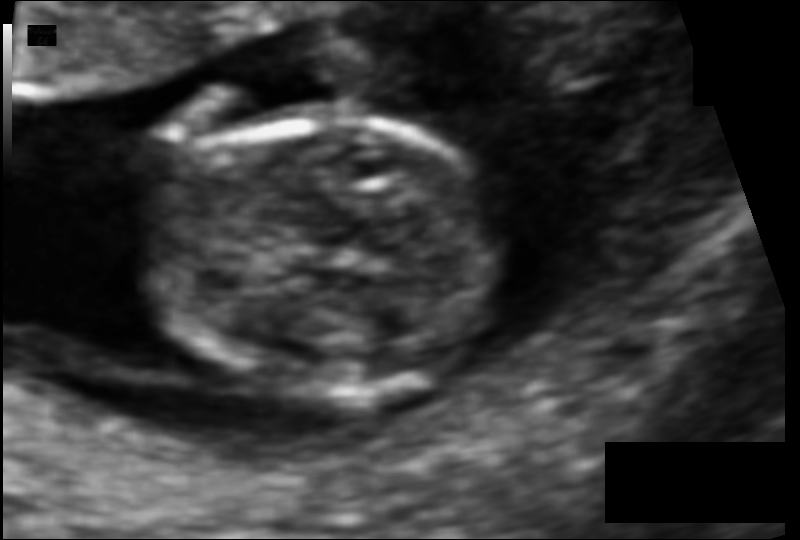
Fetal head ultrasound. Image width: 58.2 mm. Locate the fetal head and, if visible, the cavum septum pellucidum (CSP) and lateral ventricle (LV). Give bounding boxes as [x1,y1,x2,y2].

Head: [146,120,509,400]